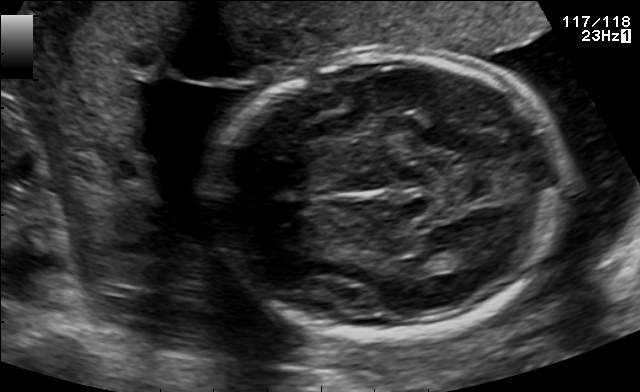
In this fetal brain, trans-thalamic plane, give bounding boxes for the head outline, cavum septum pellucidum (CSP), and lateral ventricle (LV), where visible.

Head: [208,55,570,334]
Lateral ventricle: [415,242,473,278]